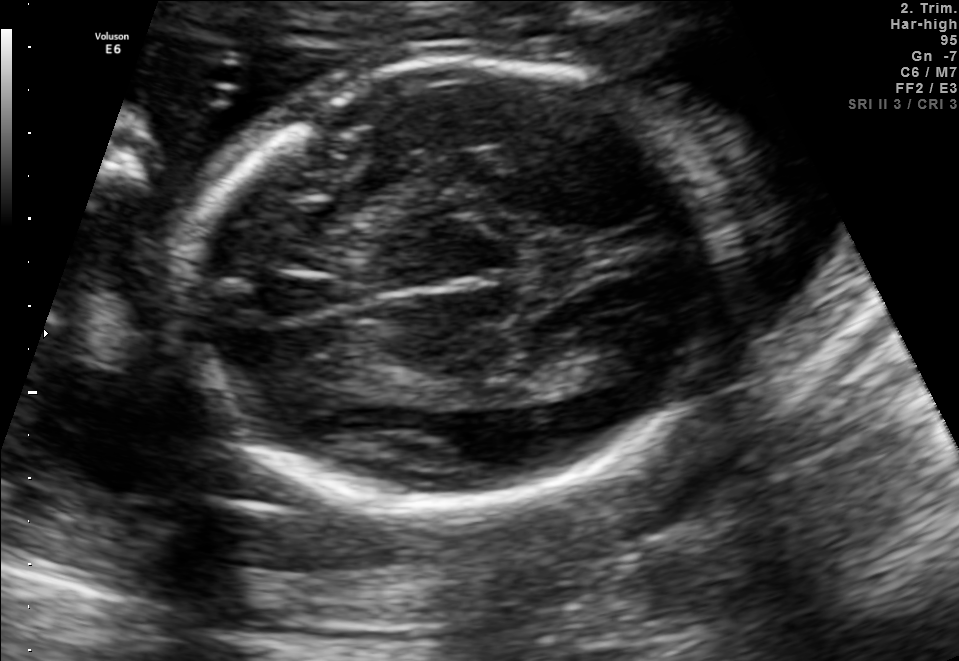
Classify this ultrasound image as one of these — fetal abdomen, fetal brain, fetal femur, fetal thorax, maternal cervix, or other. If it's fetal brain and one of the three standard brain planes (trans-thalamic, trans-cerebellum, trans-ventricular), name which.

Fetal brain (trans-thalamic plane)